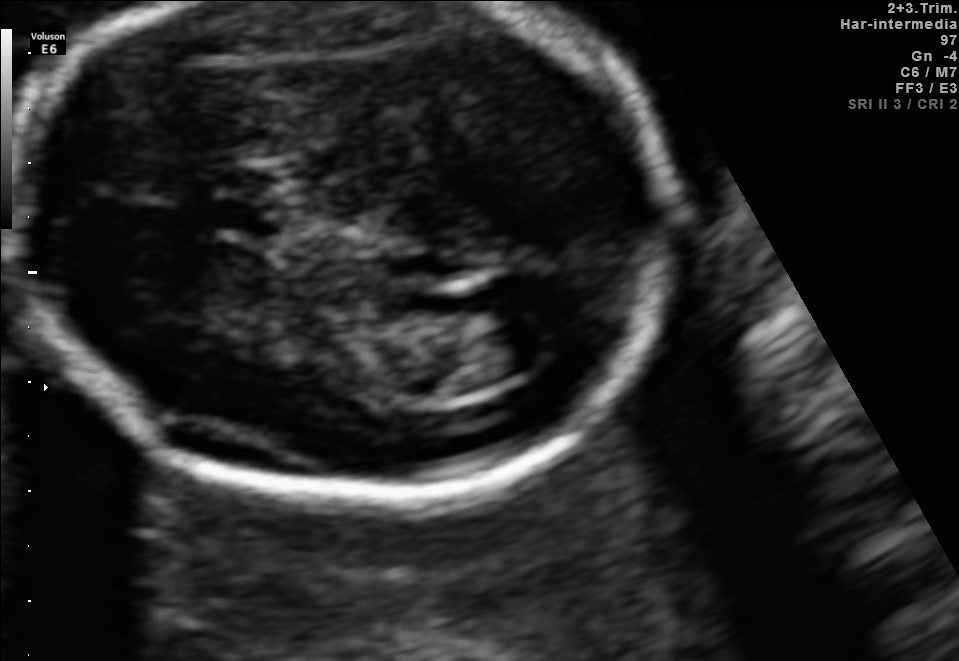
Fetal brain, trans-ventricular plane. Locate the cavum septum pellucidum (CSP) and lateral ventricle (LV), if visible. Give bounding boxes as [x1,y1,x2,y2].

CSP: [214,199,276,238]
Lateral ventricle: [475,308,567,383]